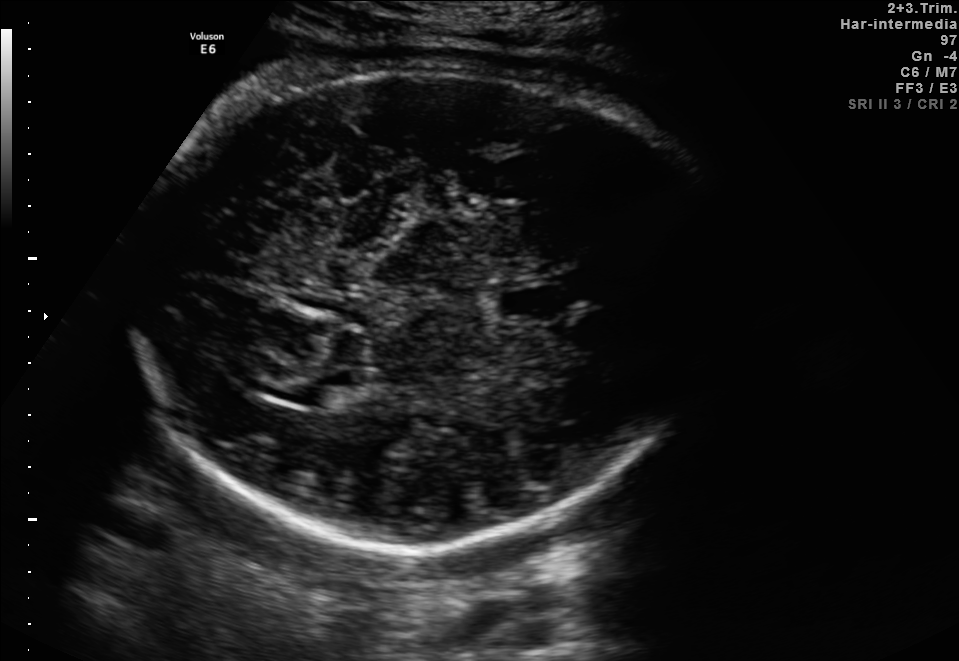
Fetal brain, trans-thalamic plane. Where is the cavum septum pellucidum?

CSP bounding box: [497,280,561,319]